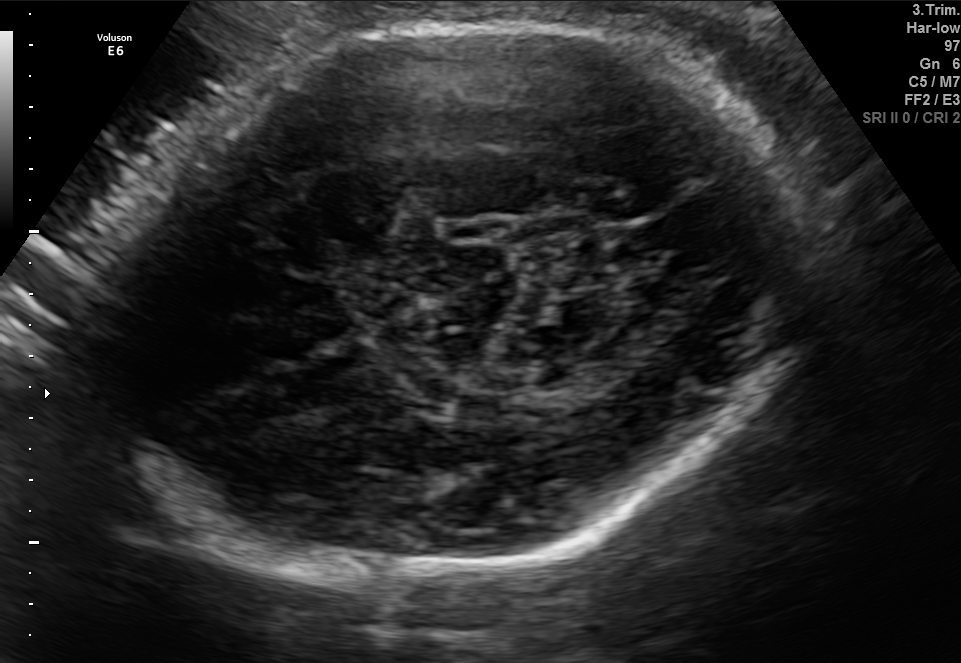
Classify this ultrasound image as one of these — fetal abdomen, fetal brain, fetal femur, fetal thorax, maternal cervix, or other. If it's fetal brain and one of the three standard brain planes (trans-thalamic, trans-cerebellum, trans-ventricular), name which.

Fetal brain (trans-thalamic plane)